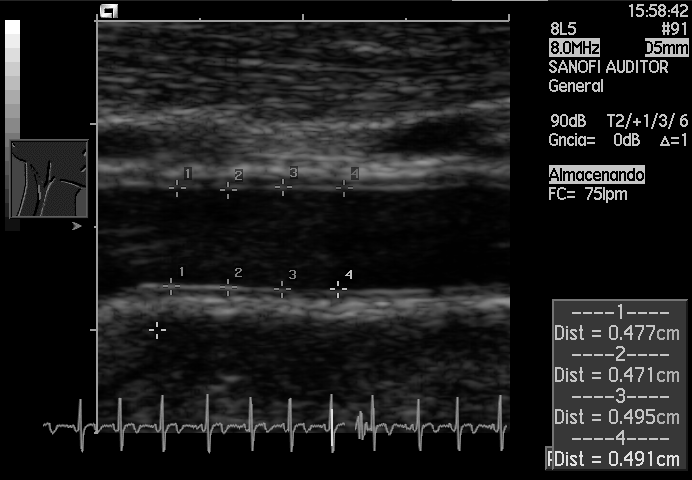
This is a 2D ultrasound frame. Does it show fetal abdomen, fetal brain, fetal femur, fetal thorax, maternal cervix, or other? If it's fetal brain and one of the three standard brain planes (trans-thalamic, trans-cerebellum, trans-ventricular), name which.

Other